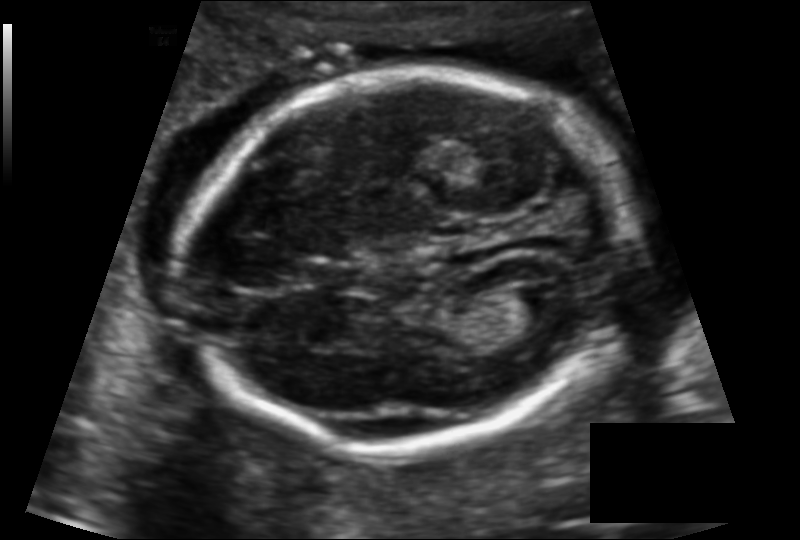
In this fetal head ultrasound, give the bounding box of the fetal head. Image width: 99.3 mm.

[178,74,634,453]